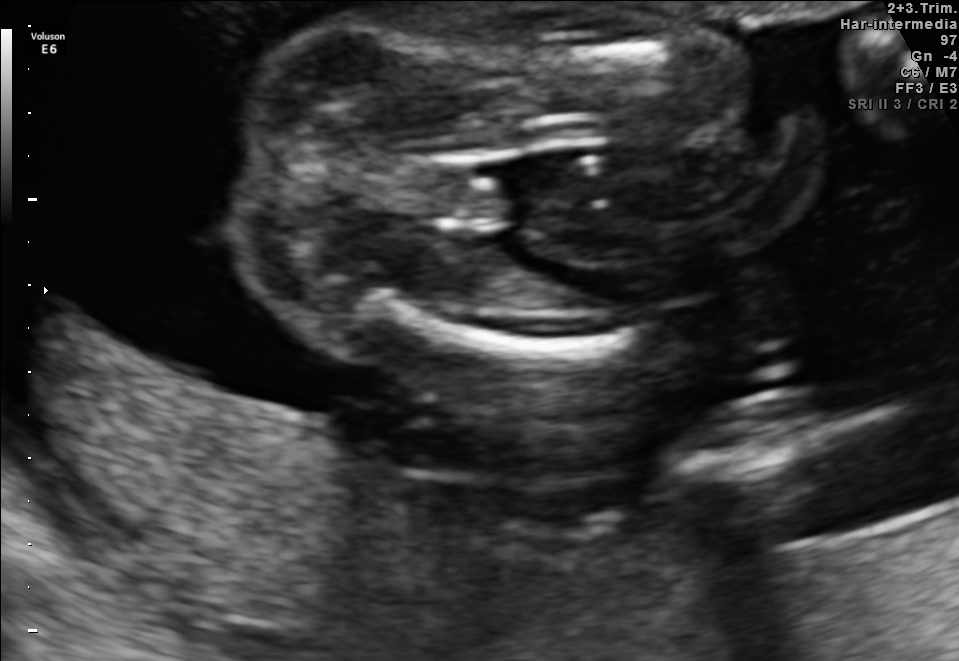
This is a 2D ultrasound frame. Does it show fetal abdomen, fetal brain, fetal femur, fetal thorax, maternal cervix, or other? If it's fetal brain and one of the three standard brain planes (trans-thalamic, trans-cerebellum, trans-ventricular), name which.

Fetal femur